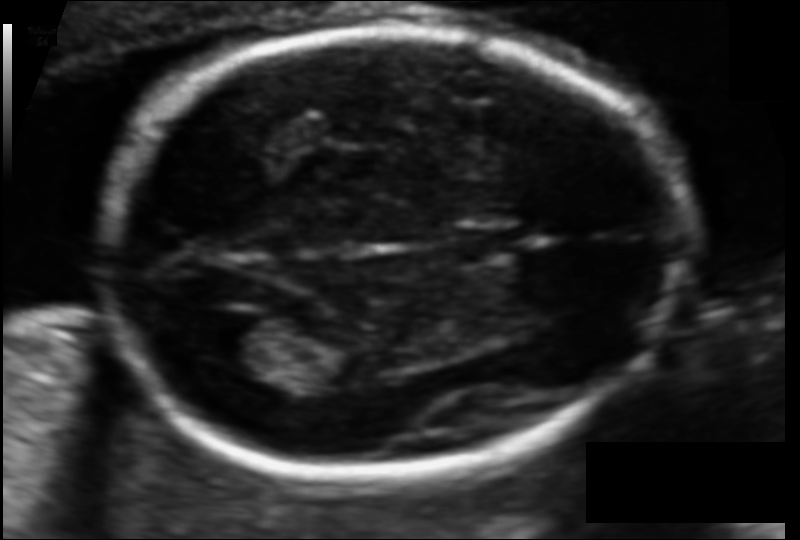
In this fetal head ultrasound, give the bounding box of the fetal head. Image width: 77.8 mm.

[101,29,681,479]